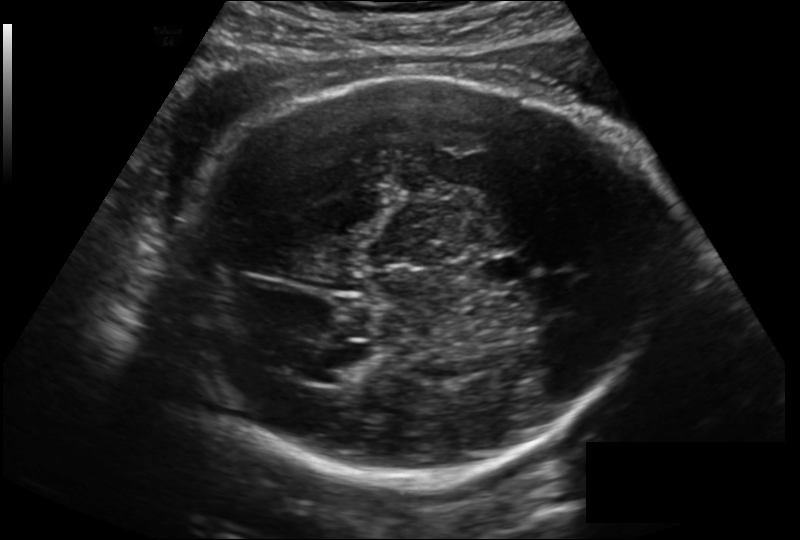
Fetal head ultrasound. Image width: 159.3 mm. Where is the fetal head?

Head bounding box: [167,76,657,477]